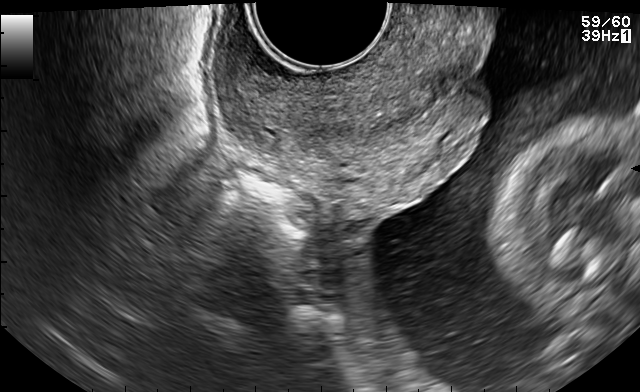
Identify the standard plane in this ultrasound image: fetal abdomen, fetal brain, fetal femur, fetal thorax, maternal cervix, or other. If it's fetal brain and one of the three standard brain planes (trans-thalamic, trans-cerebellum, trans-ventricular), name which.

Maternal cervix